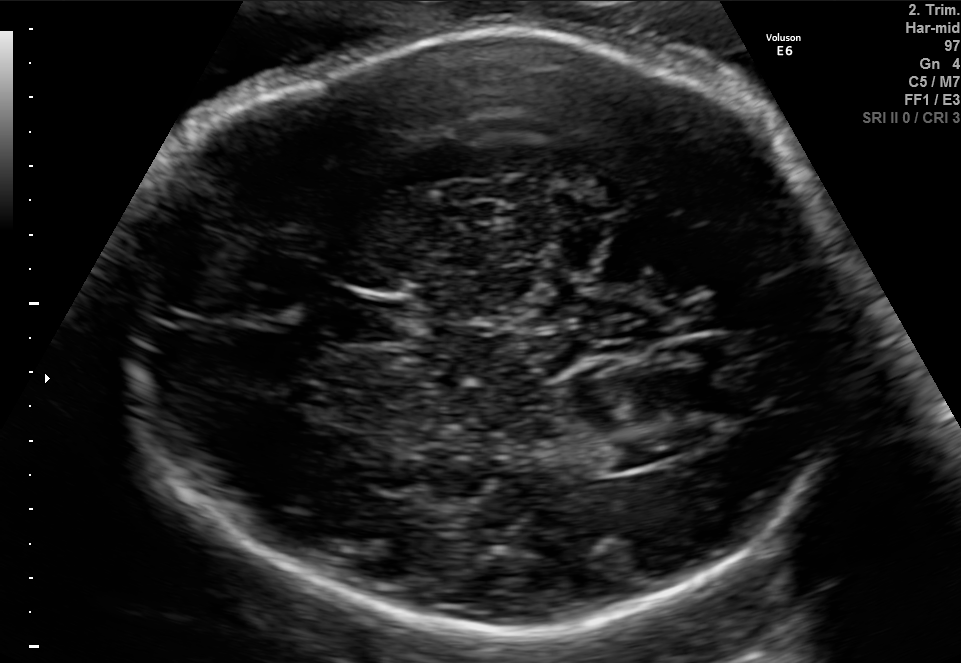
In this fetal brain, trans-ventricular plane, give the bounding box of the fetal head.

[109,20,862,639]